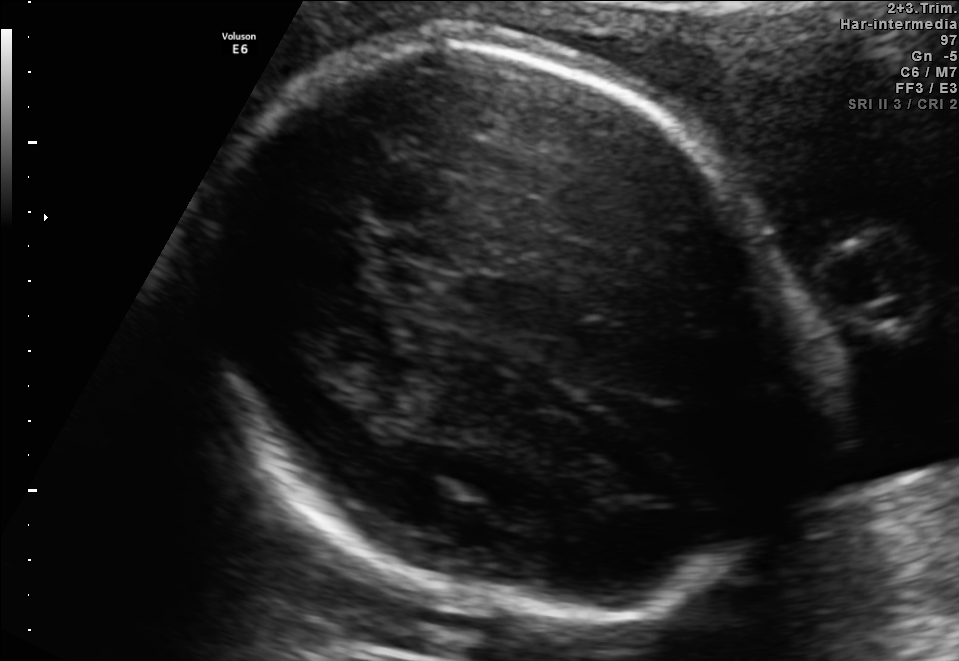
Identify the standard plane in this ultrasound image: fetal abdomen, fetal brain, fetal femur, fetal thorax, maternal cervix, or other. If it's fetal brain and one of the three standard brain planes (trans-thalamic, trans-cerebellum, trans-ventricular), name which.

Fetal brain (trans-thalamic plane)